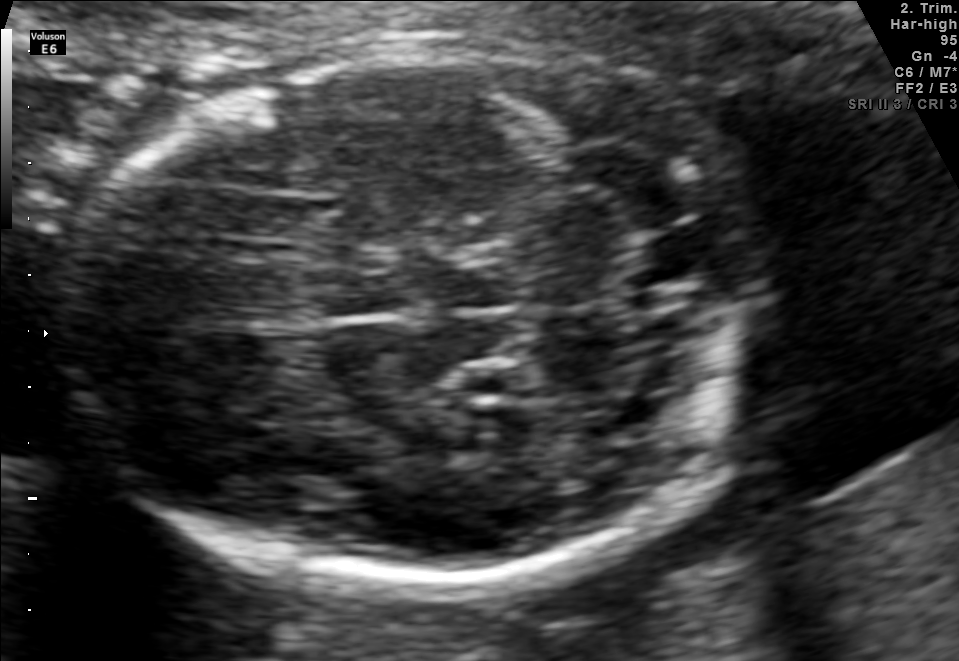
Fetal brain, trans-cerebellum plane. Where is the fetal head?

Head bounding box: [69,49,764,592]